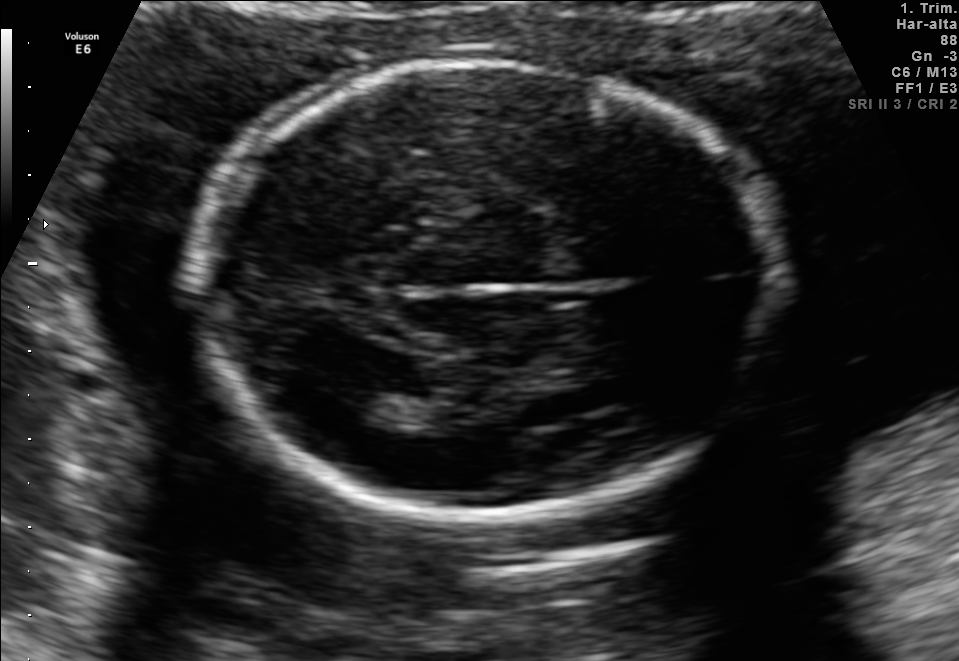
Fetal brain, trans-thalamic plane. Locate the lateral ventricle.

Lateral ventricle: [325,376,405,434]